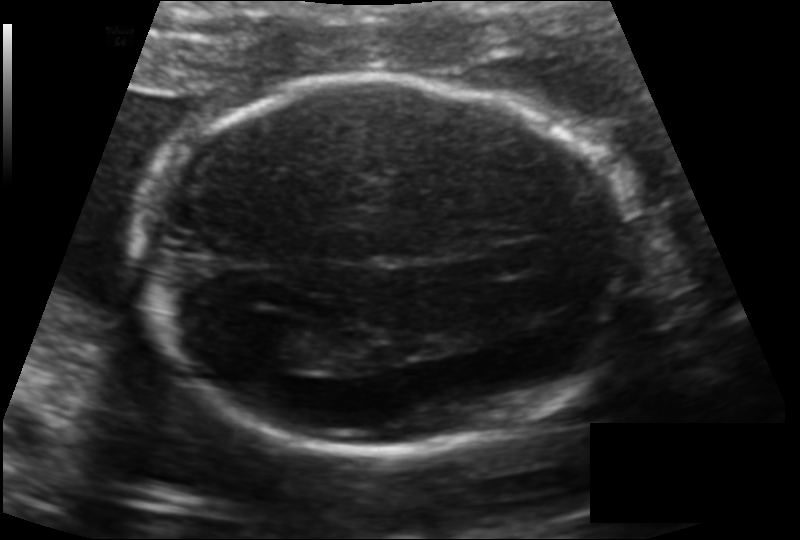
Fetal head ultrasound. Image width: 107.0 mm. Where is the fetal head?

Head bounding box: [149,77,637,450]